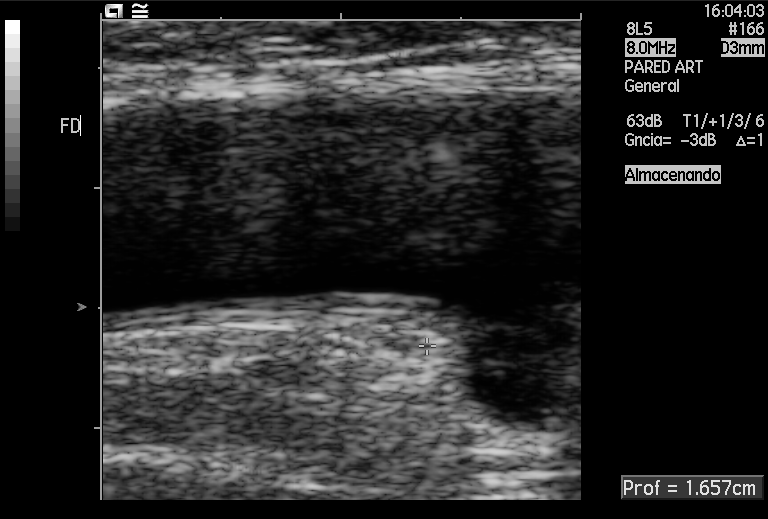
Which standard ultrasound plane is shown: fetal abdomen, fetal brain, fetal femur, fetal thorax, maternal cervix, or other? If it's fetal brain and one of the three standard brain planes (trans-thalamic, trans-cerebellum, trans-ventricular), name which.

Other